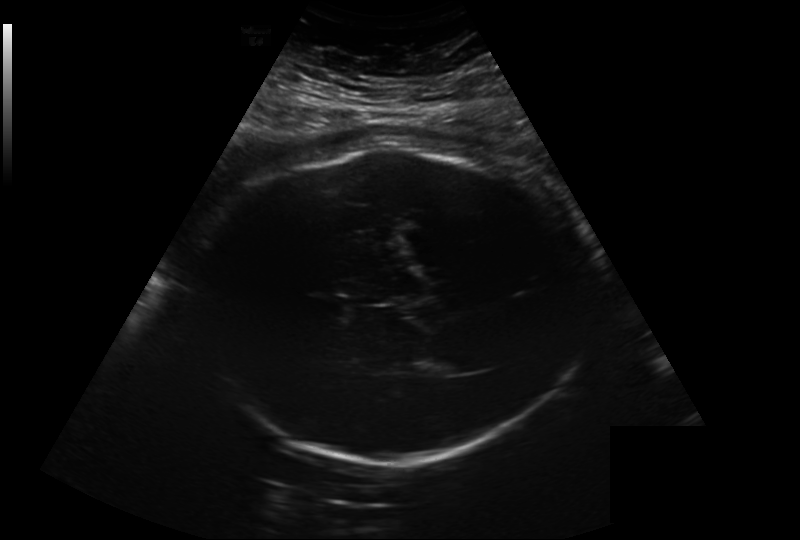
In this fetal head ultrasound, give the bounding box of the fetal head. Image width: 225.2 mm.

[199,148,584,462]